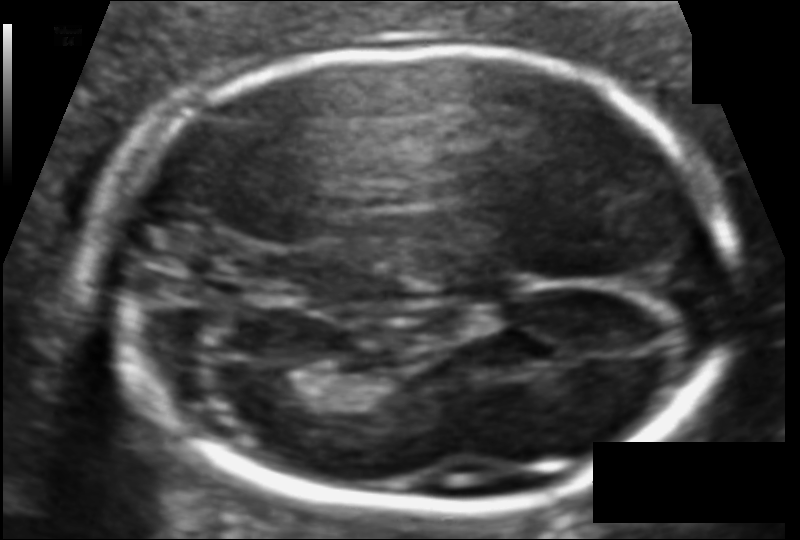
In this fetal head ultrasound, give the bounding box of the lateral ventricle. Image width: 76.5 mm.

[260,365,324,410]